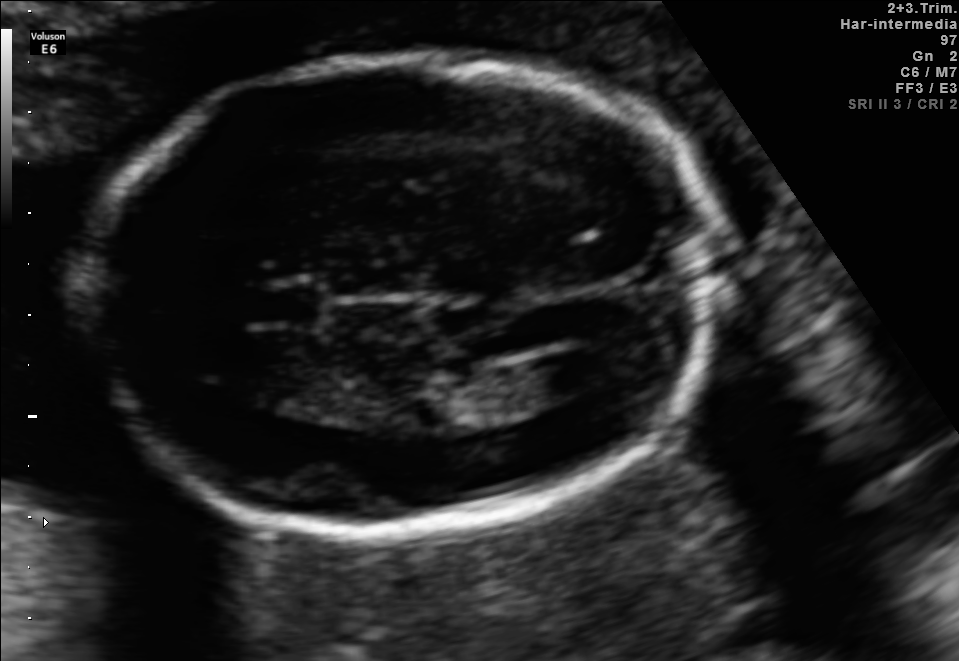
Fetal brain, trans-ventricular plane. Where is the lateral ventricle?

Lateral ventricle bounding box: [534,341,619,402]